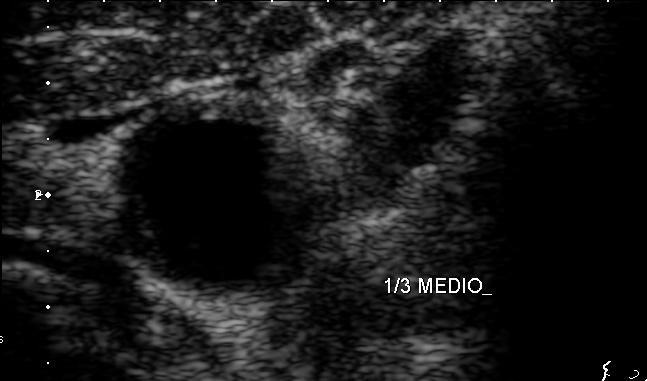
Identify the standard plane in this ultrasound image: fetal abdomen, fetal brain, fetal femur, fetal thorax, maternal cervix, or other. If it's fetal brain and one of the three standard brain planes (trans-thalamic, trans-cerebellum, trans-ventricular), name which.

Other